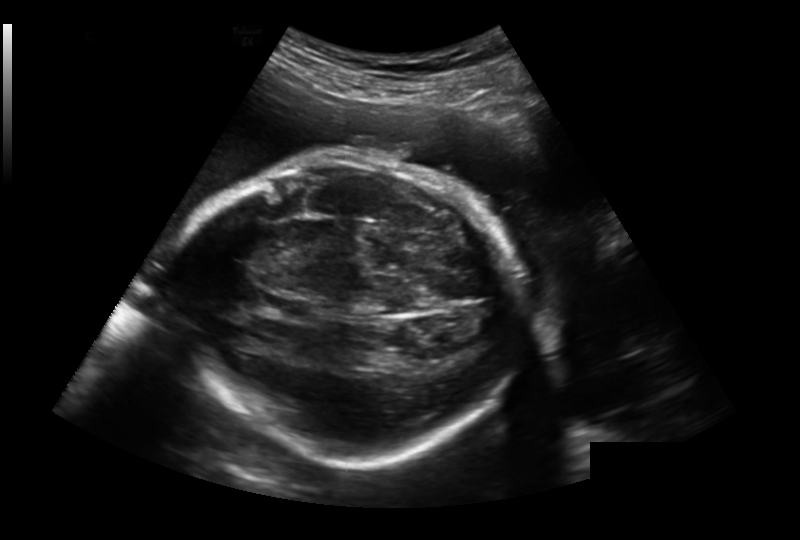
Estimate the fetal head circumference from this 2D ultrasound. Image width: 206.8 mm.

Head circumference: 274.2 mm.